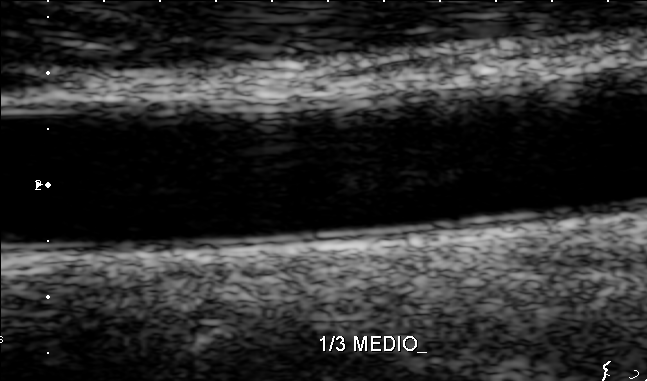
Which standard ultrasound plane is shown: fetal abdomen, fetal brain, fetal femur, fetal thorax, maternal cervix, or other? If it's fetal brain and one of the three standard brain planes (trans-thalamic, trans-cerebellum, trans-ventricular), name which.

Other